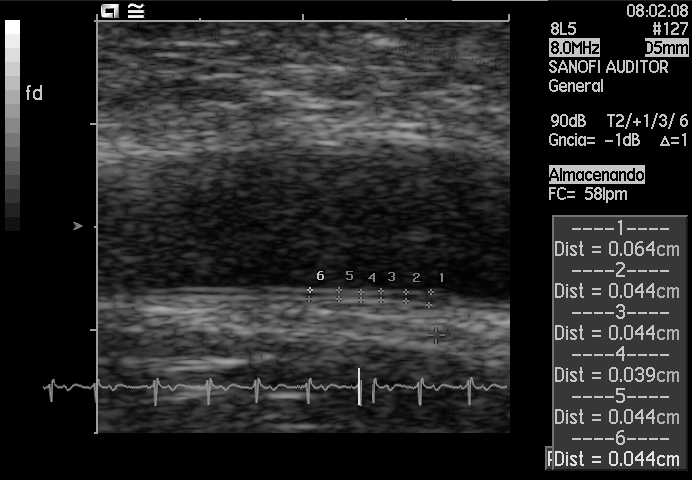
Classify this ultrasound image as one of these — fetal abdomen, fetal brain, fetal femur, fetal thorax, maternal cervix, or other. If it's fetal brain and one of the three standard brain planes (trans-thalamic, trans-cerebellum, trans-ventricular), name which.

Other